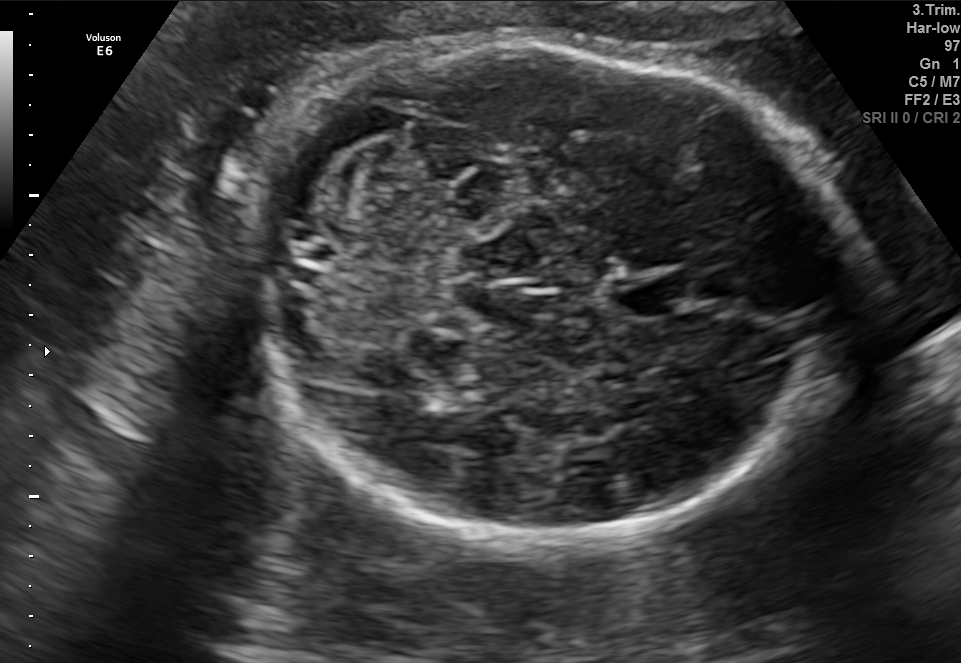
Fetal brain, trans-cerebellum plane. Locate the fetal head.

Head: [250,42,848,543]